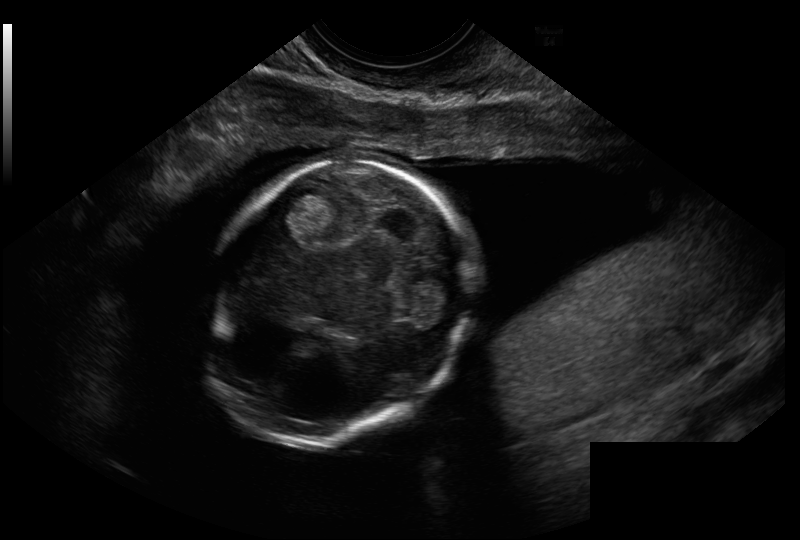
Fetal head ultrasound. Image width: 91.5 mm. Give [x1,y1,x2,y2] bounding boxes for each visible structure among: fetal head, CSP, LV.

Head: [204,161,470,448]